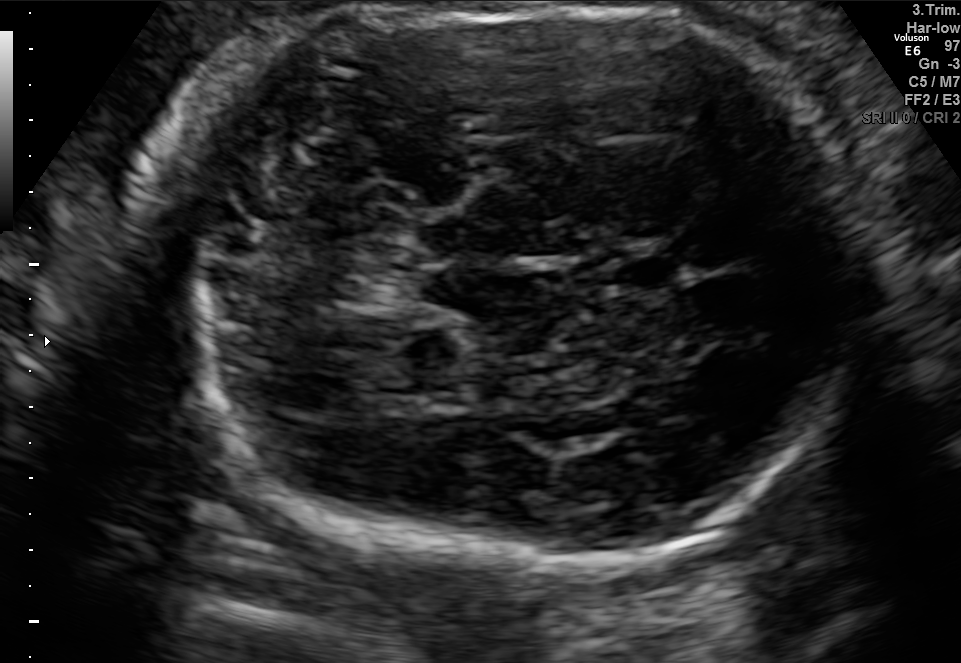
In this fetal brain, trans-cerebellum plane, give the bounding box of the cavum septum pellucidum.

[601,242,693,305]